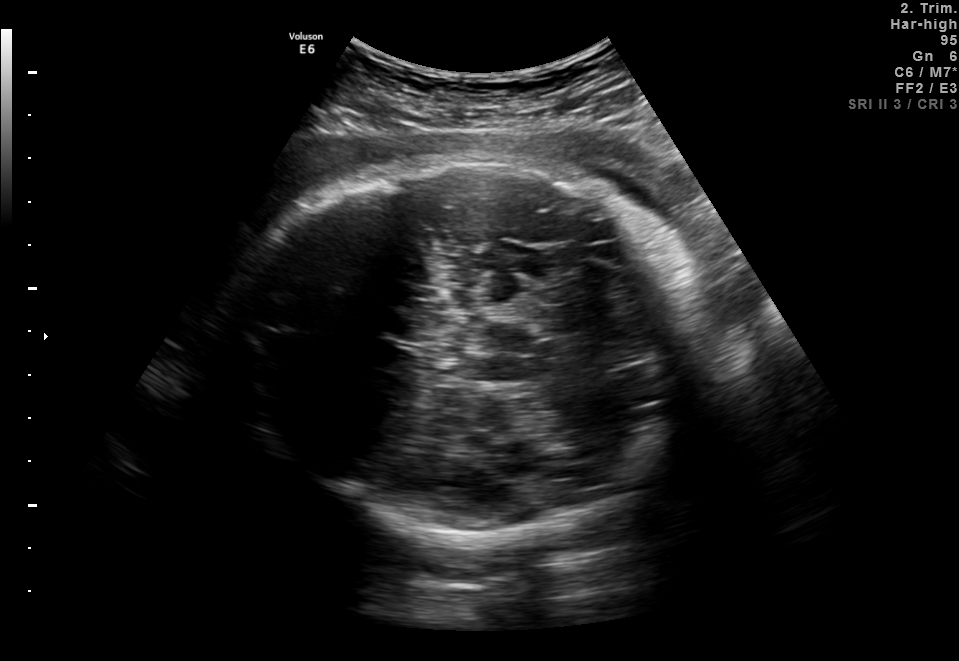
Fetal brain, trans-thalamic plane. Where is the fetal head?

Head bounding box: [225,158,706,535]